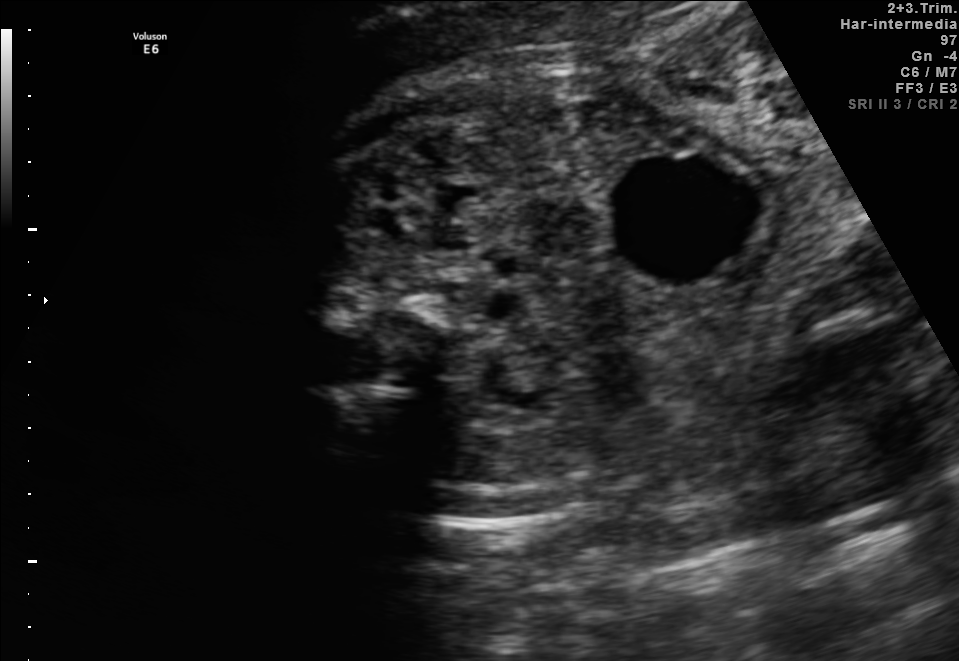
Classify this ultrasound image as one of these — fetal abdomen, fetal brain, fetal femur, fetal thorax, maternal cervix, or other. If it's fetal brain and one of the three standard brain planes (trans-thalamic, trans-cerebellum, trans-ventricular), name which.

Other